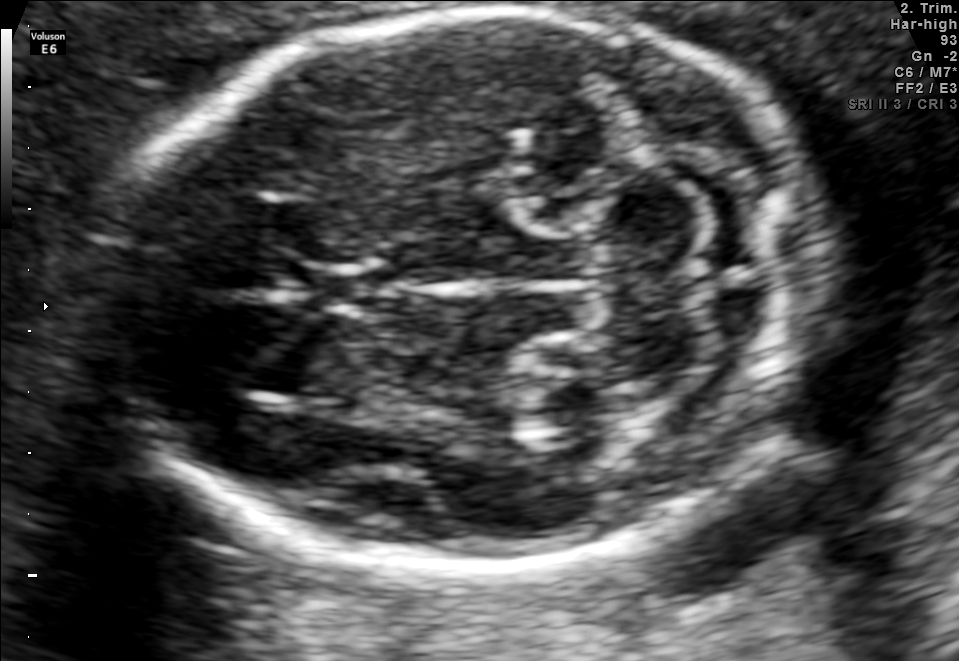
Fetal brain, trans-cerebellum plane. Locate the fetal head.

Head: [106,7,823,580]